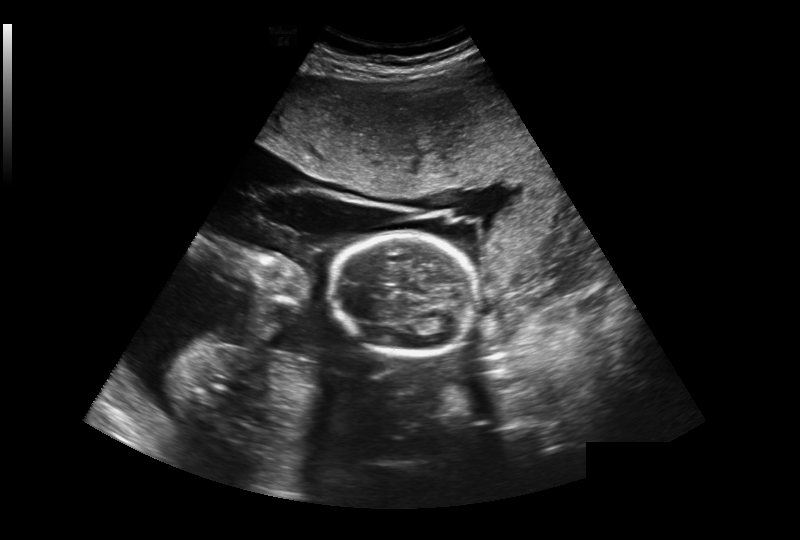
Fetal head ultrasound. Image width: 314.6 mm. Where is the cavum septum pellucidum?

CSP bounding box: [370,282,397,298]